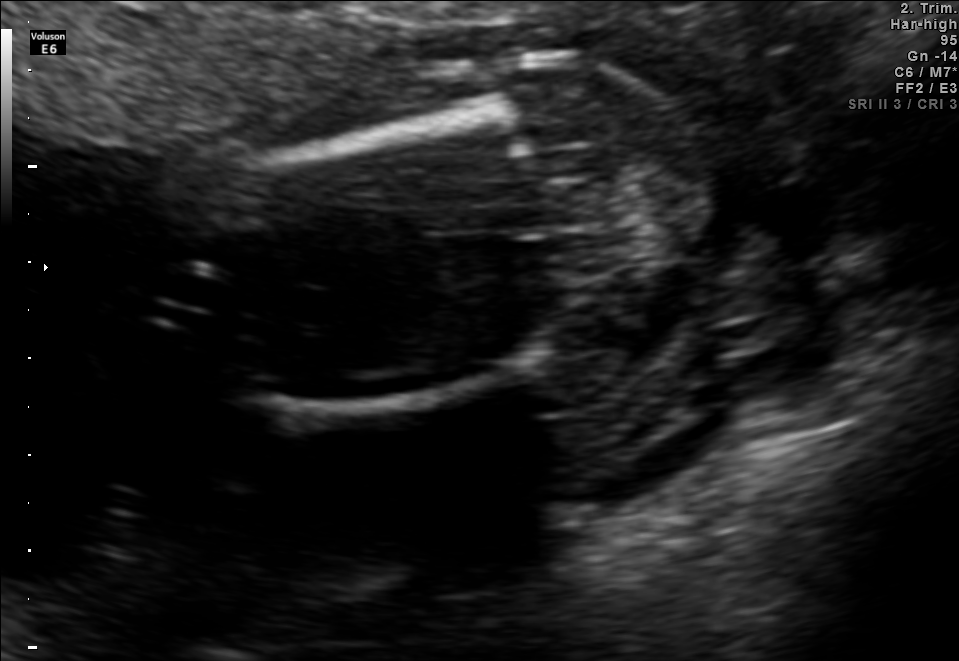
Classify this ultrasound image as one of these — fetal abdomen, fetal brain, fetal femur, fetal thorax, maternal cervix, or other. If it's fetal brain and one of the three standard brain planes (trans-thalamic, trans-cerebellum, trans-ventricular), name which.

Fetal femur